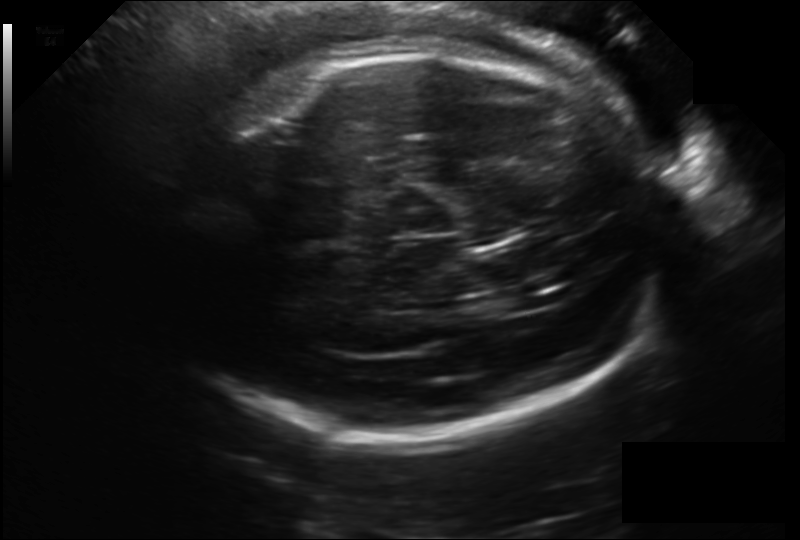
Fetal head ultrasound. Image width: 162.0 mm. Locate the fetal head and, if visible, the cavum septum pellucidum (CSP) and lateral ventricle (LV). Give bounding boxes as [x1,y1,x2,y2].

Head: [149,47,669,438]